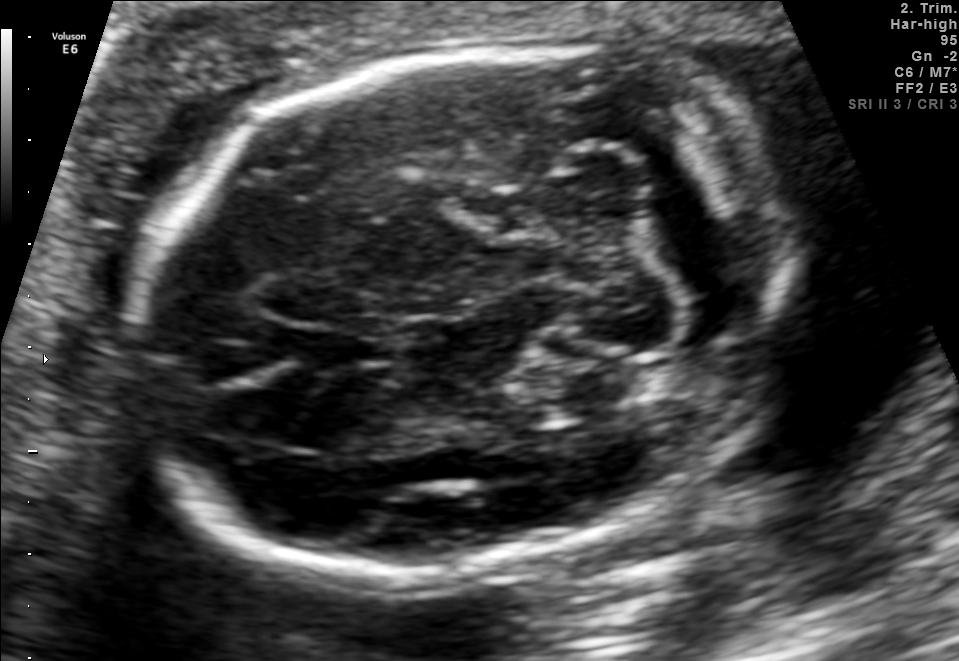
Fetal brain, trans-cerebellum plane. Locate the fetal head.

Head: [138,40,795,577]